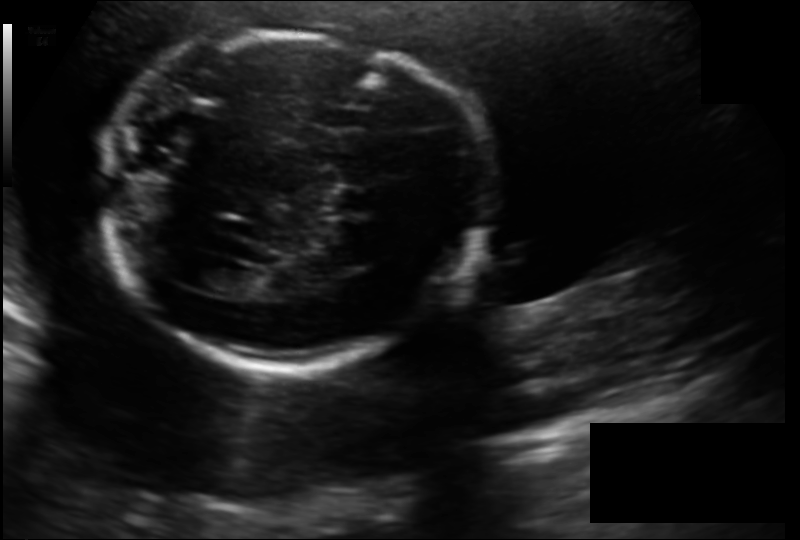
Estimate the fetal head circumference from this 2D ultrasound. Image width: 126.7 mm.

Head circumference: 187.8 mm.